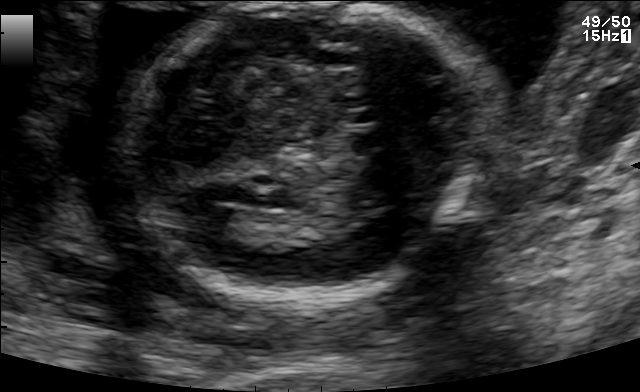
Fetal brain, trans-thalamic plane. Where is the lateral ventricle?

Lateral ventricle bounding box: [195,203,257,245]